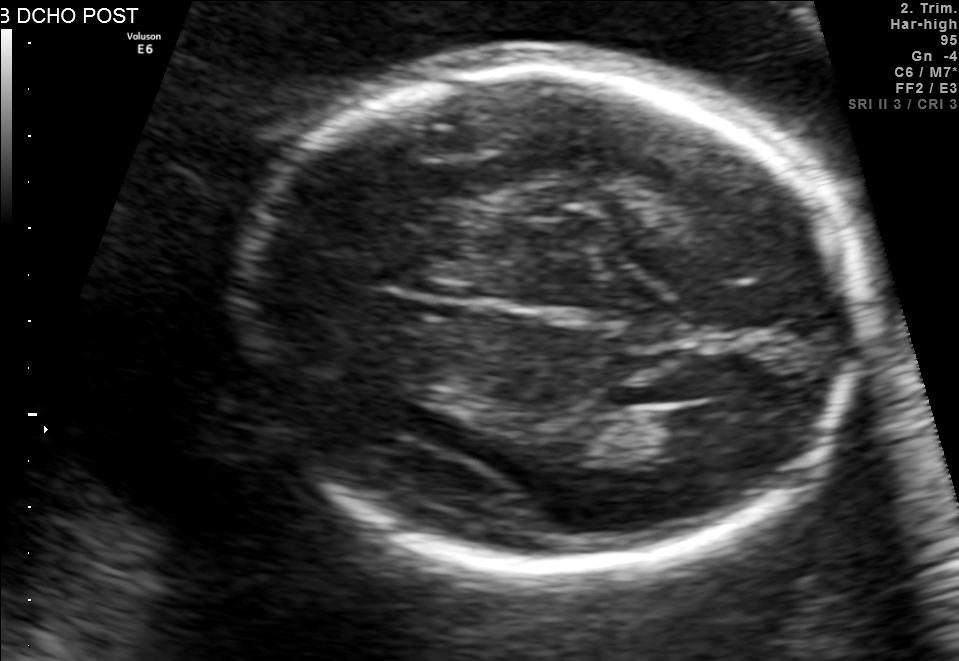
In this fetal brain, trans-thalamic plane, give the bounding box of the lateral ventricle.

[642,397,753,458]